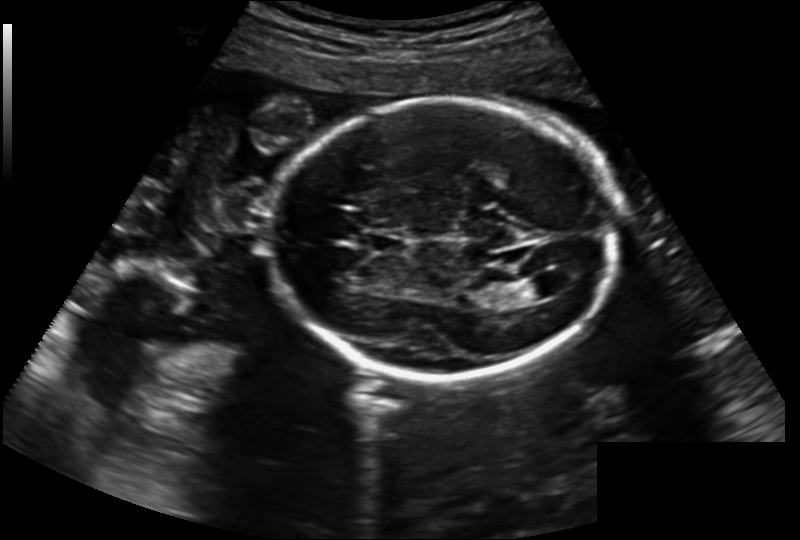
From this fetal ultrasound, estimate the head circumference (image width 161.7 mm).

Head circumference: 204.6 mm.